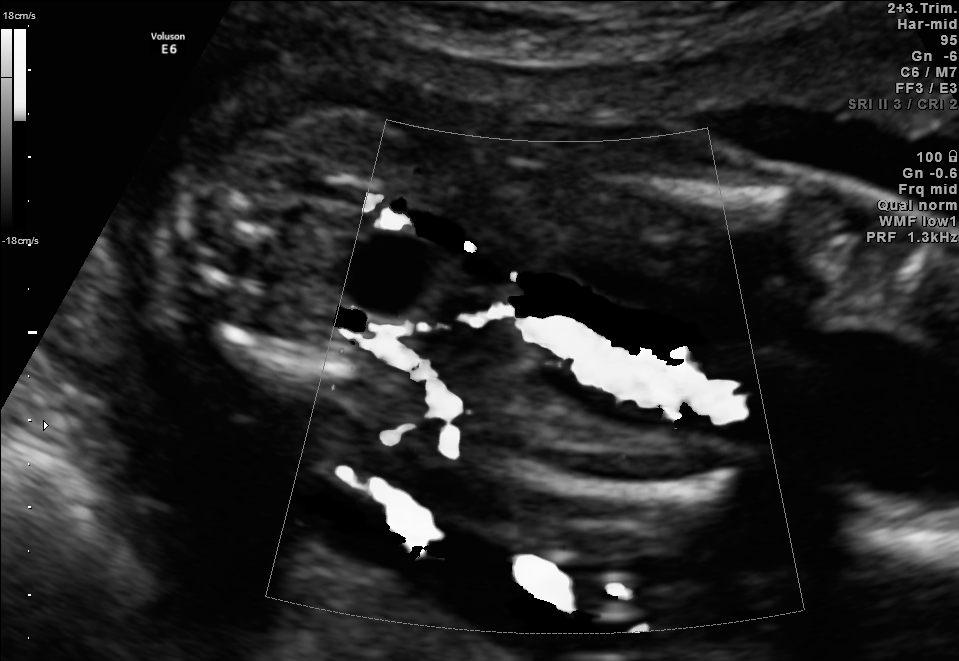
This is a 2D ultrasound frame. Does it show fetal abdomen, fetal brain, fetal femur, fetal thorax, maternal cervix, or other? If it's fetal brain and one of the three standard brain planes (trans-thalamic, trans-cerebellum, trans-ventricular), name which.

Other